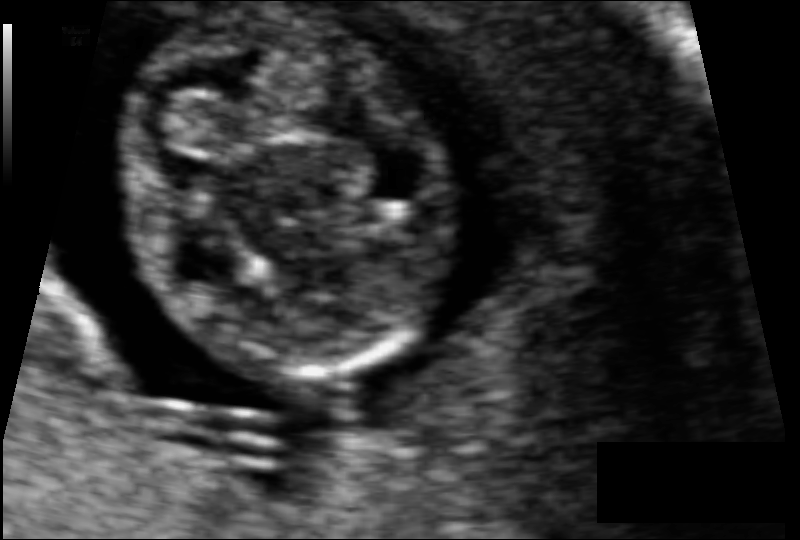
Measure the fetal head circumference shown in this ultrasound image. Image width: 49.6 mm.

Head circumference: 68.8 mm.